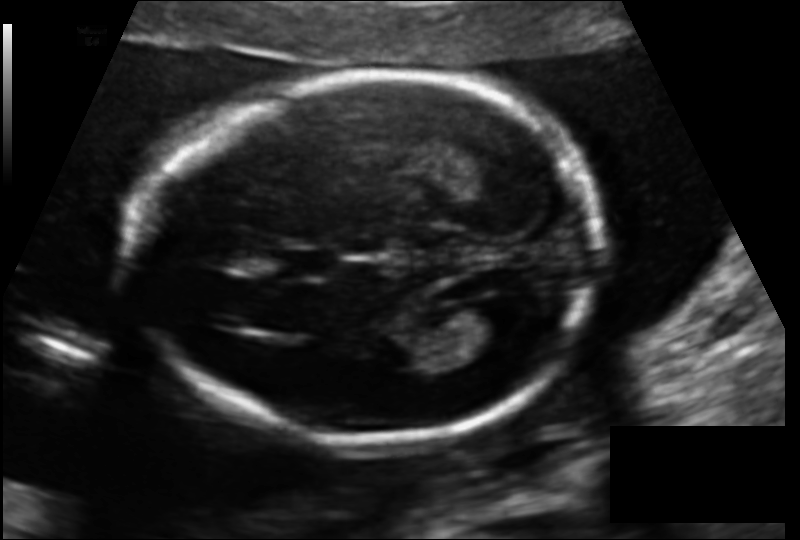
In this fetal head ultrasound, give the bounding box of the lateral ventricle. Image width: 100.2 mm.

[455,283,533,351]